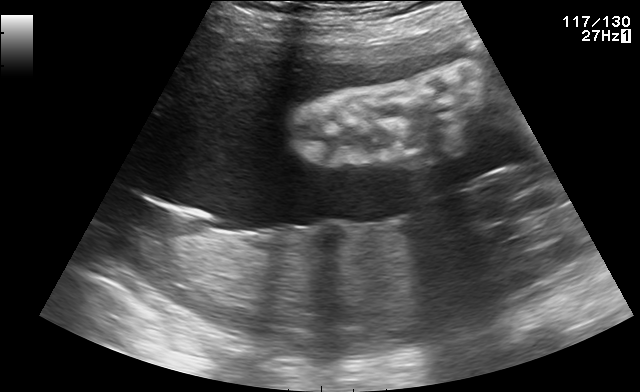
Identify the standard plane in this ultrasound image: fetal abdomen, fetal brain, fetal femur, fetal thorax, maternal cervix, or other. If it's fetal brain and one of the three standard brain planes (trans-thalamic, trans-cerebellum, trans-ventricular), name which.

Other